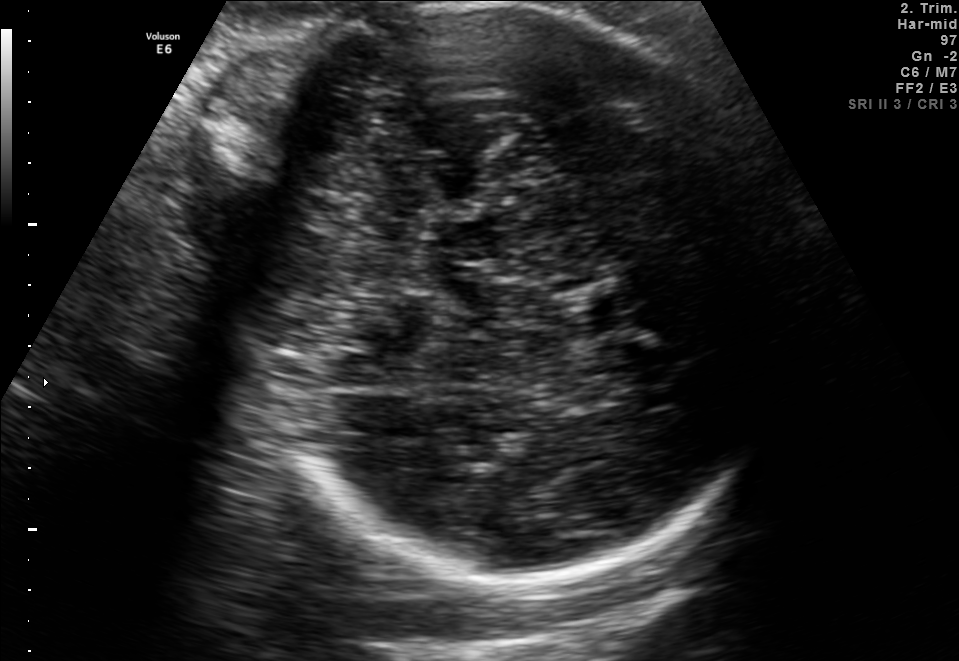
Fetal brain, trans-thalamic plane. Locate the fetal head and, if visible, the cavum septum pellucidum (CSP) and lateral ventricle (LV). Give bounding boxes as [x1,y1,x2,y2].

Head: [242,2,775,585]